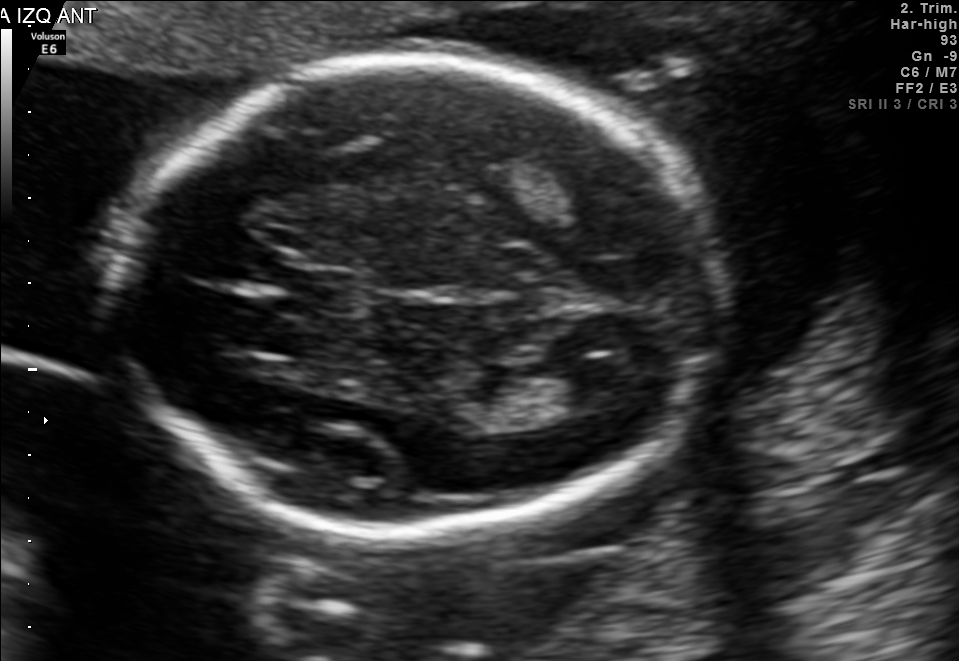
Classify this ultrasound image as one of these — fetal abdomen, fetal brain, fetal femur, fetal thorax, maternal cervix, or other. If it's fetal brain and one of the three standard brain planes (trans-thalamic, trans-cerebellum, trans-ventricular), name which.

Fetal brain (trans-thalamic plane)